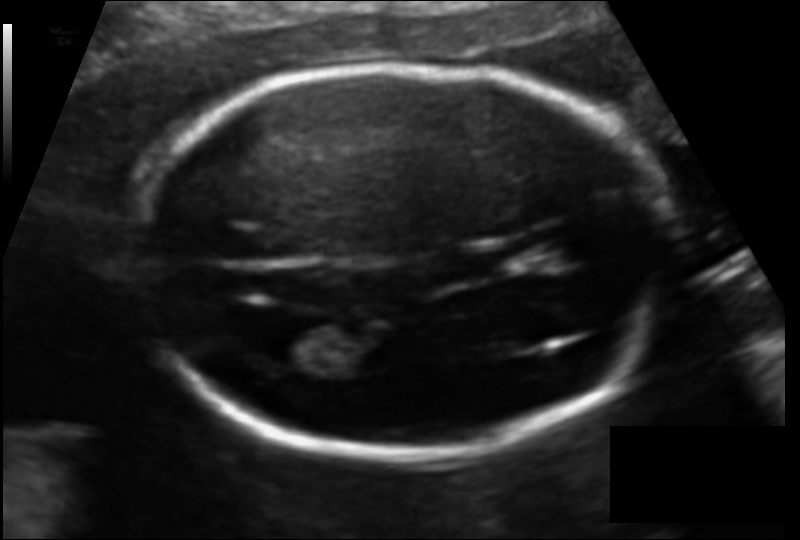
Measure the fetal head circumference shown in this ultrasound image. Image width: 87.6 mm.

Head circumference: 165.6 mm.